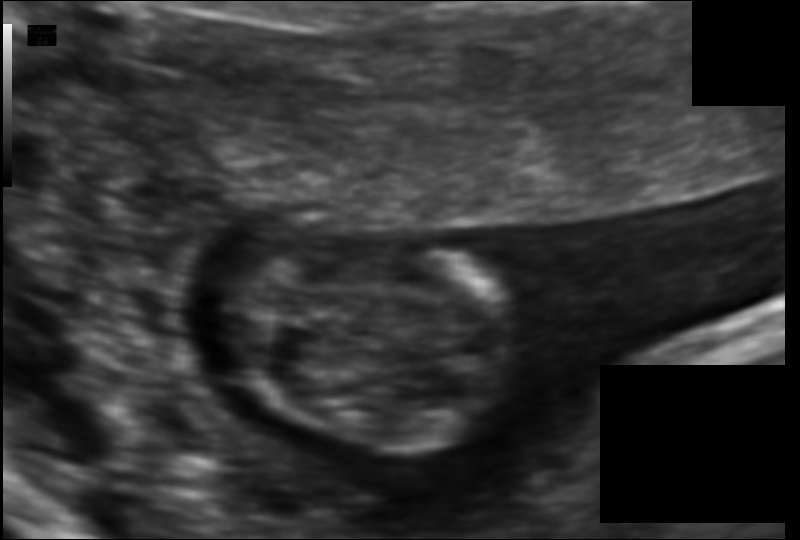
In this fetal head ultrasound, give bounding boxes for the head outline, cavum septum pellucidum (CSP), and lateral ventricle (LV), where visible. Image width: 62.1 mm.

Head: [224,243,523,448]